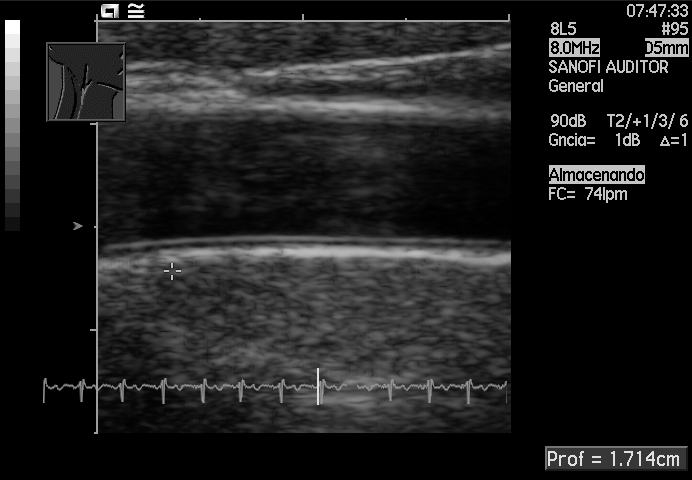
This is a 2D ultrasound frame. Does it show fetal abdomen, fetal brain, fetal femur, fetal thorax, maternal cervix, or other? If it's fetal brain and one of the three standard brain planes (trans-thalamic, trans-cerebellum, trans-ventricular), name which.

Other